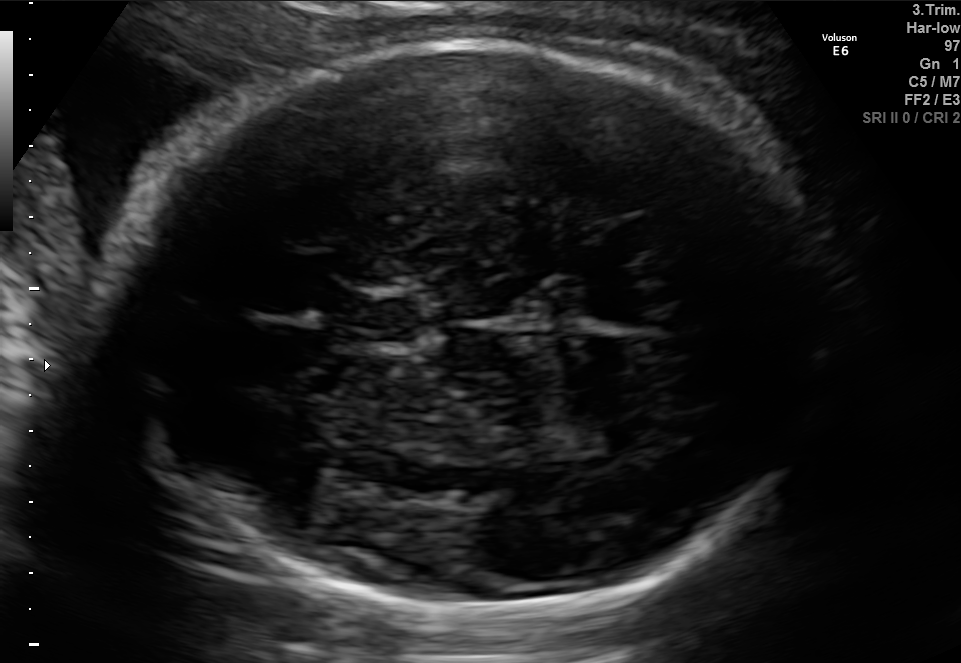
Which standard ultrasound plane is shown: fetal abdomen, fetal brain, fetal femur, fetal thorax, maternal cervix, or other? If it's fetal brain and one of the three standard brain planes (trans-thalamic, trans-cerebellum, trans-ventricular), name which.

Fetal brain (trans-thalamic plane)